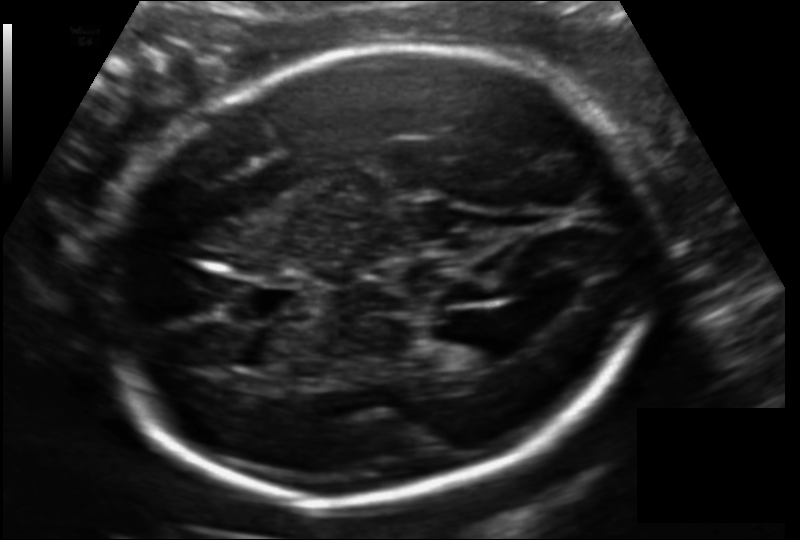
What is the fetal head circumference? Image width is 111.6 mm.

224.0 mm